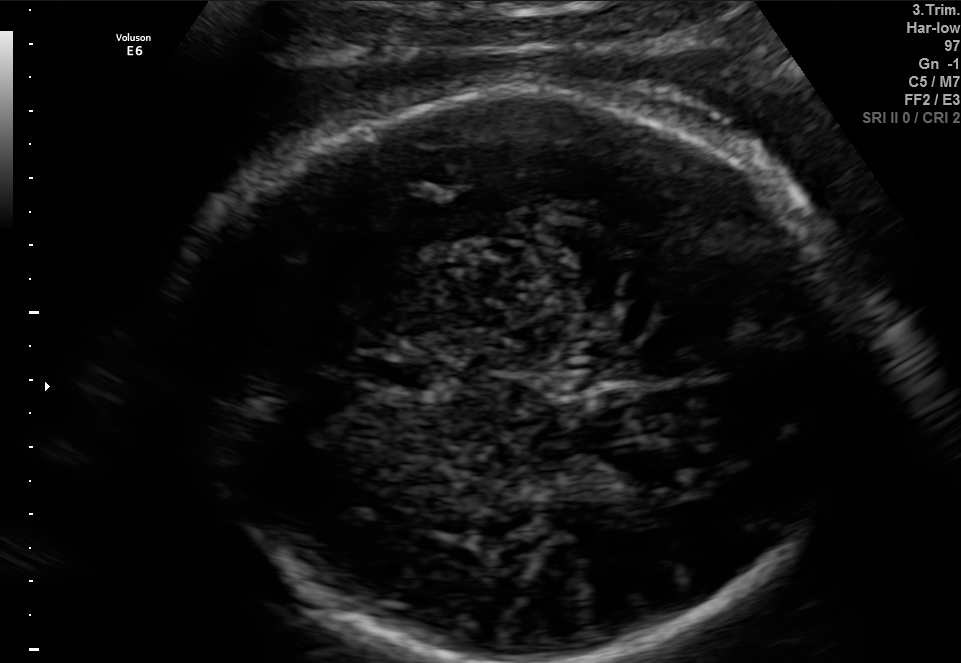
Fetal brain, trans-thalamic plane. Locate the cavum septum pellucidum.

CSP: [364,353,441,394]